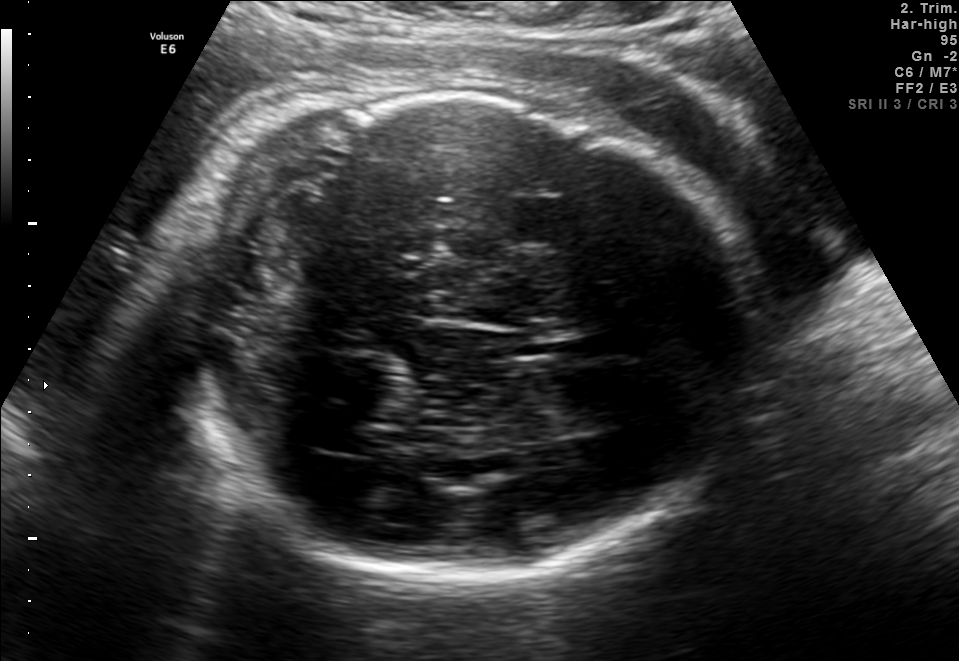
In this fetal brain, trans-thalamic plane, give the bounding box of the fetal head.

[147,93,768,576]